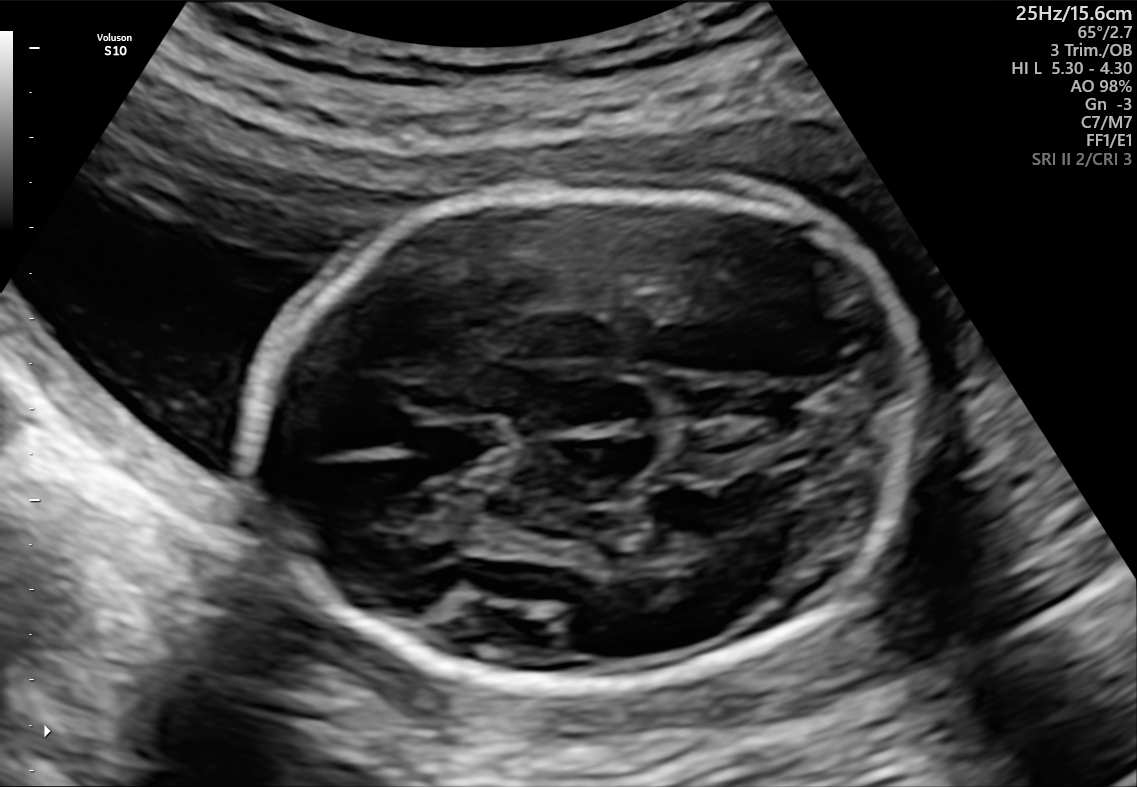
In this fetal brain, trans-thalamic plane, give the bounding box of the fetal head.

[247,182,924,693]